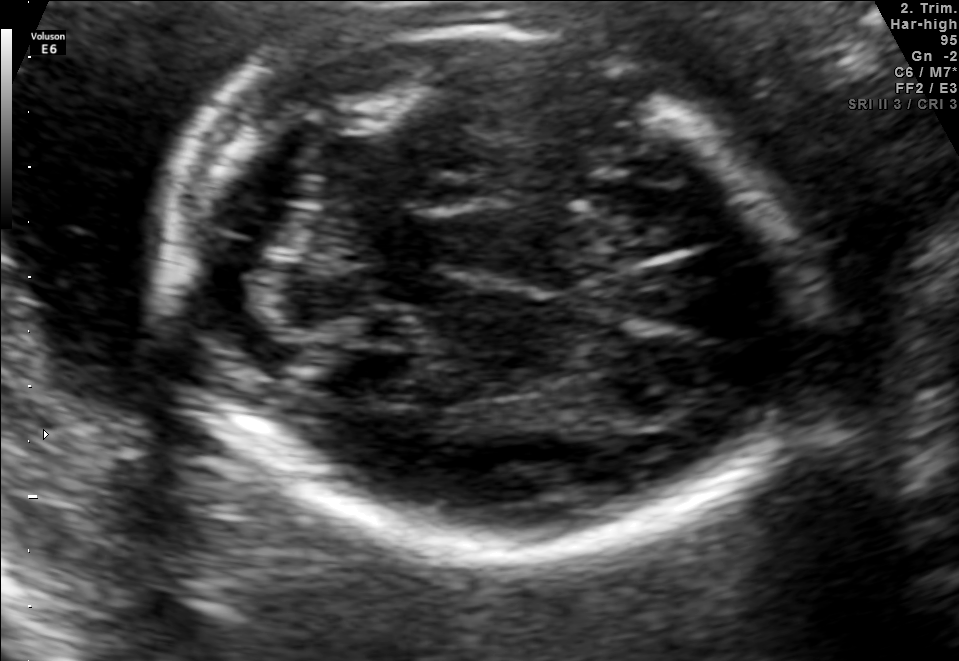
Fetal brain, trans-cerebellum plane. Give [x1,y1,x2,y2] bounding boxes for each visible structure among: fetal head, CSP, LV.

Head: [159,20,792,557]